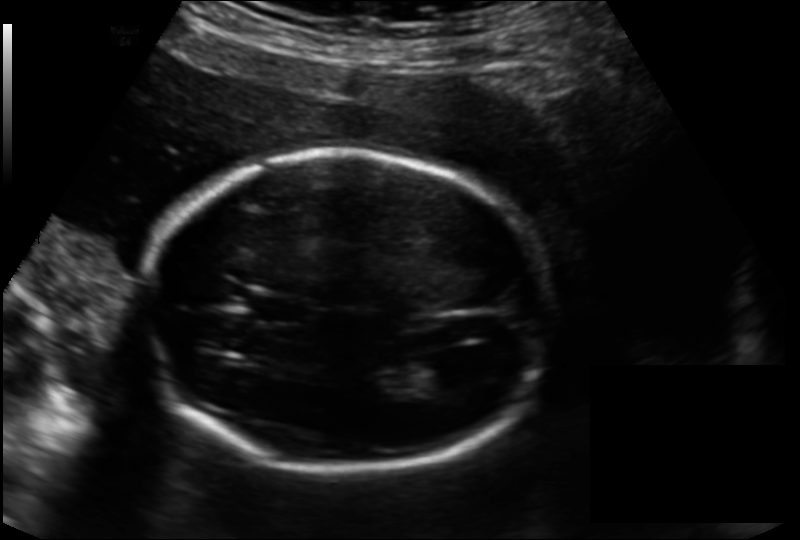
Measure the fetal head circumference shown in this ultrasound image. Image width: 133.1 mm.

Head circumference: 197.8 mm.